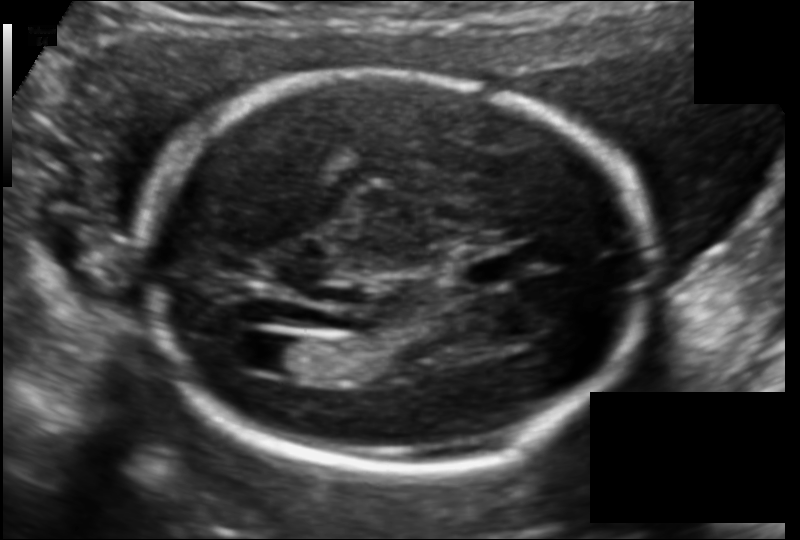
Fetal head ultrasound. Image width: 97.5 mm. Where is the lateral ventricle?

Lateral ventricle bounding box: [254,334,315,376]